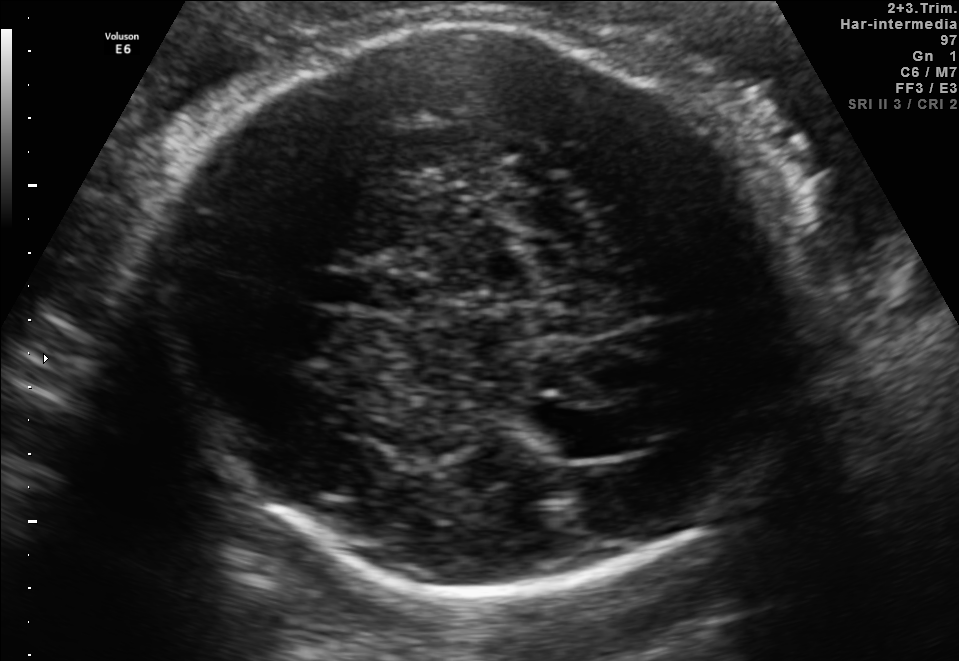
Fetal brain, trans-thalamic plane. Locate the fetal head.

Head: [148,20,831,591]